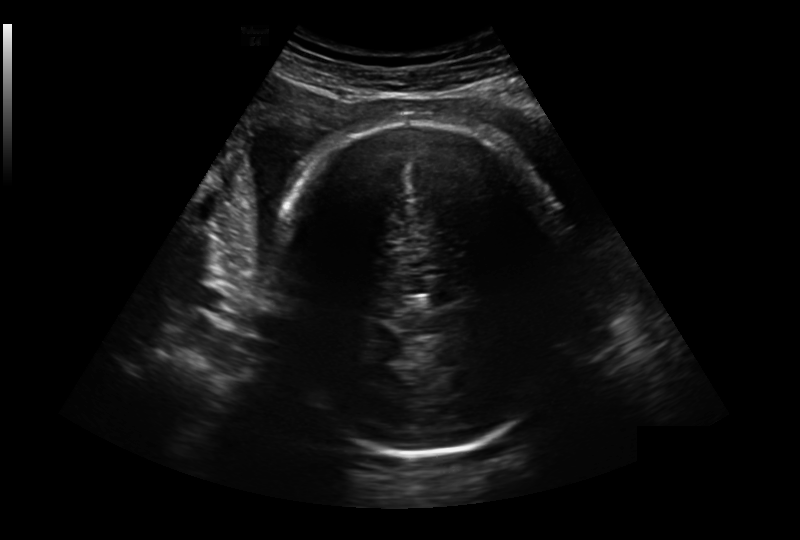
Fetal head ultrasound. Image width: 225.0 mm. Locate the fetal head and, if visible, the cavum septum pellucidum (CSP) and lateral ventricle (LV). Give bounding boxes as [x1,y1,x2,y2].

Head: [274,122,564,454]